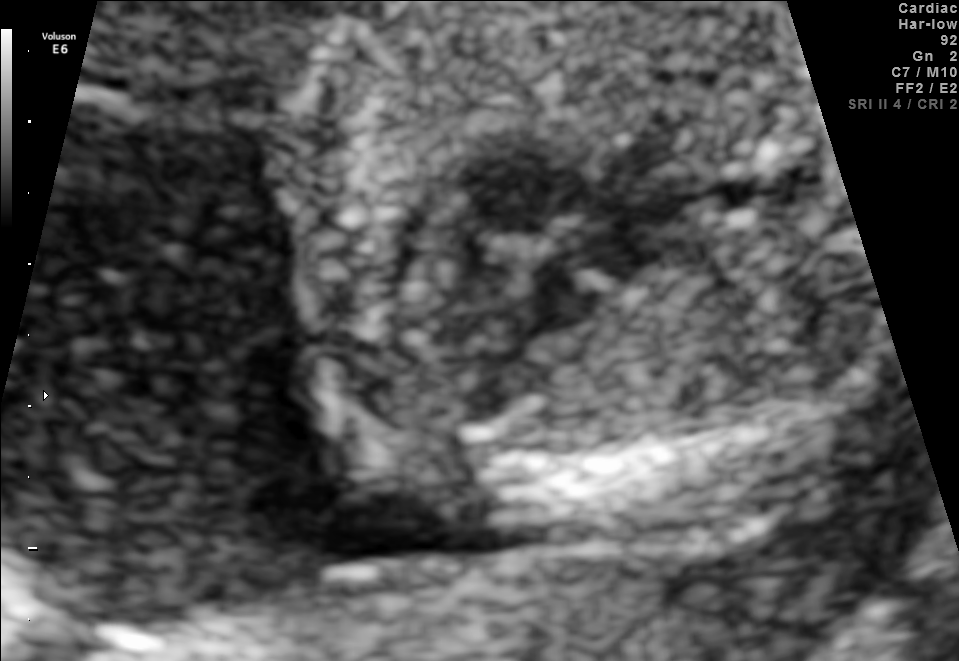
Which standard ultrasound plane is shown: fetal abdomen, fetal brain, fetal femur, fetal thorax, maternal cervix, or other? If it's fetal brain and one of the three standard brain planes (trans-thalamic, trans-cerebellum, trans-ventricular), name which.

Fetal thorax